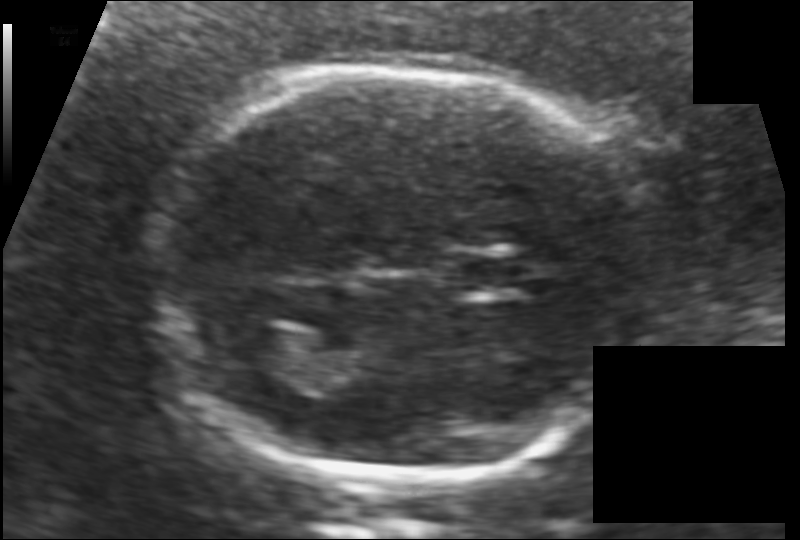
From this fetal ultrasound, estimate the head circumference (image width 94.0 mm).

Head circumference: 171.4 mm.